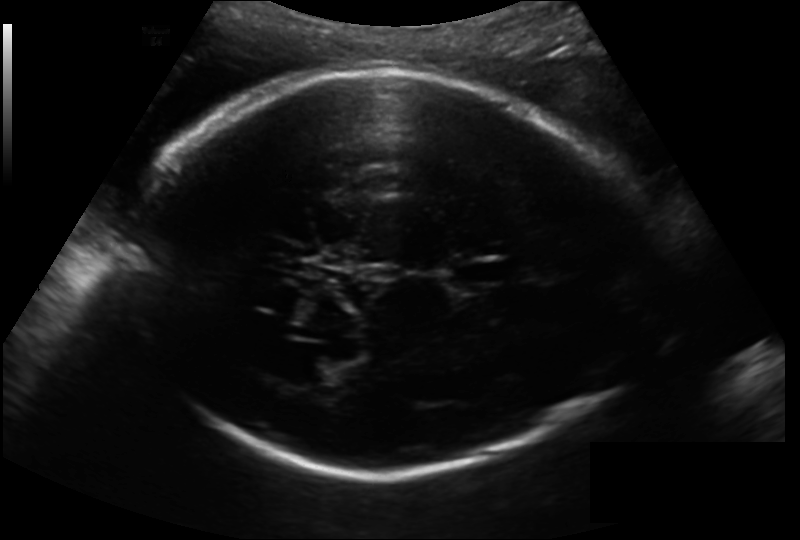
Fetal head ultrasound. Image width: 154.5 mm. Where is the cavum septum pellucidum?

CSP bounding box: [450,258,507,287]